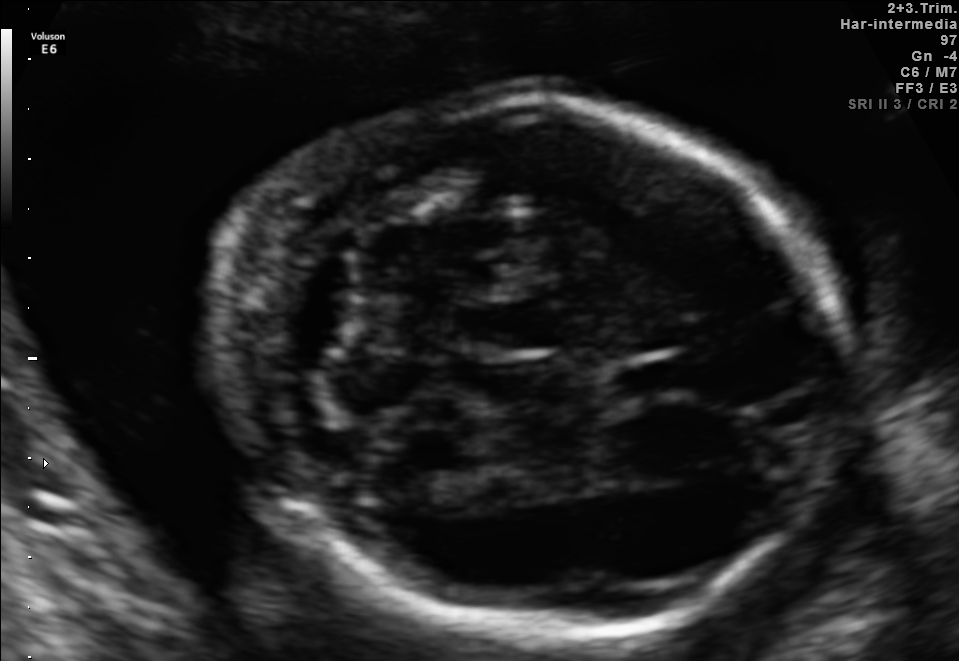
Fetal brain, trans-cerebellum plane. Give [x1,y1,x2,y2] bounding boxes for each visible structure among: fetal head, CSP, LV.

Head: [216,94,833,645]
CSP: [608,348,696,410]